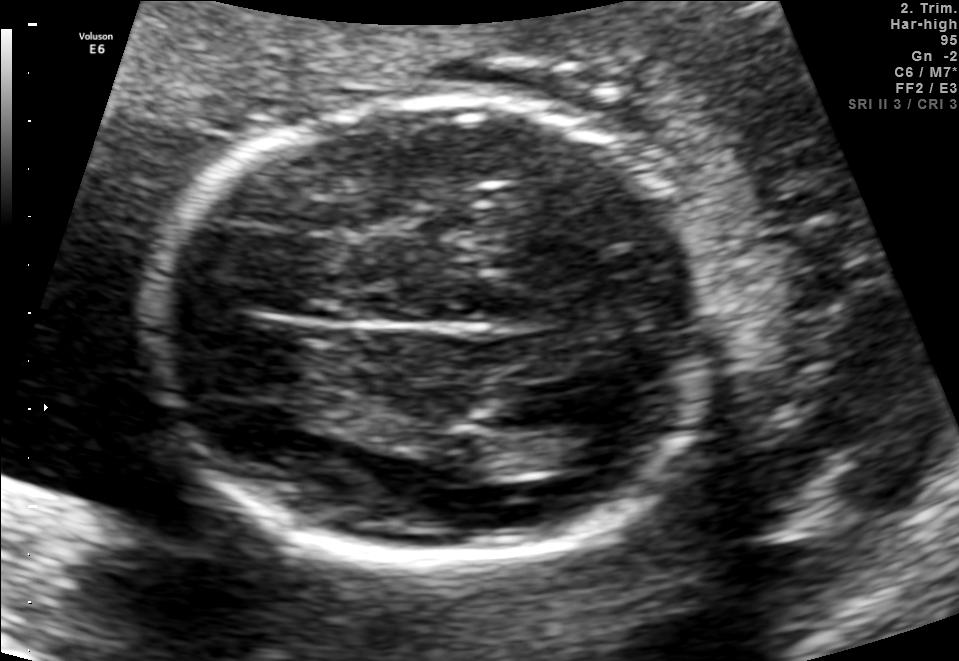
Fetal brain, trans-thalamic plane. Locate the fetal head and, if visible, the cavum septum pellucidum (CSP) and lateral ventricle (LV). Give bounding boxes as [x1,y1,x2,y2].

Head: [152,97,711,560]
Lateral ventricle: [539,421,636,477]